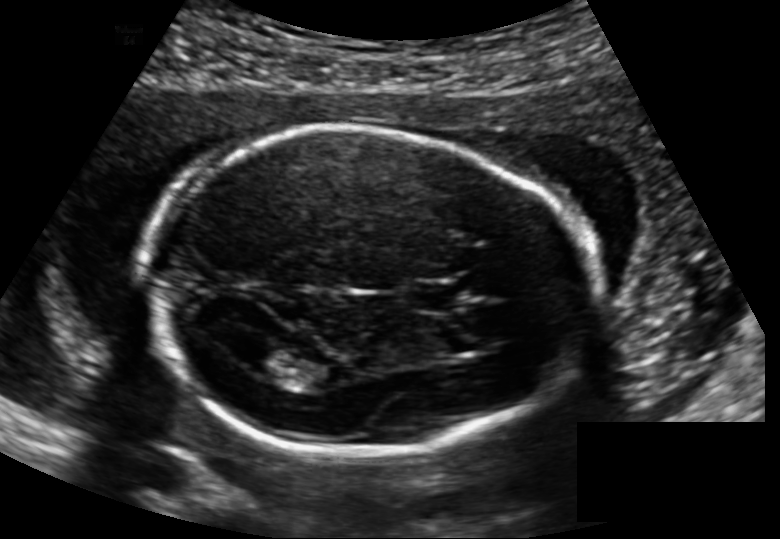
Fetal head ultrasound. Image width: 115.4 mm. Give [x1,y1,x2,y2] bounding boxes for each visible structure among: fetal head, CSP, LV.

Head: [143,126,583,456]
CSP: [411,280,460,313]
Lateral ventricle: [239,338,295,382]